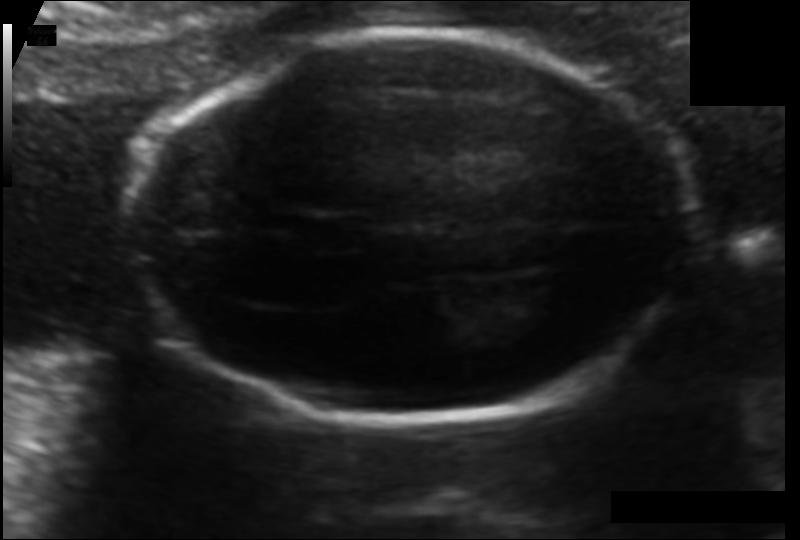
In this fetal head ultrasound, give the bounding box of the fetal head. Image width: 82.3 mm.

[133,31,692,421]